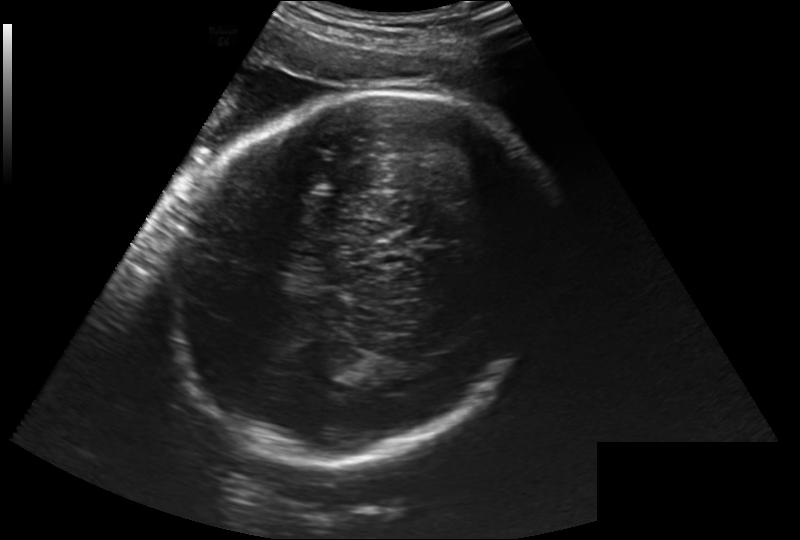
In this fetal head ultrasound, give bounding boxes for the head outline, cavum septum pellucidum (CSP), and lateral ventricle (LV), where visible. Image width: 208.2 mm.

Head: [174,88,541,463]